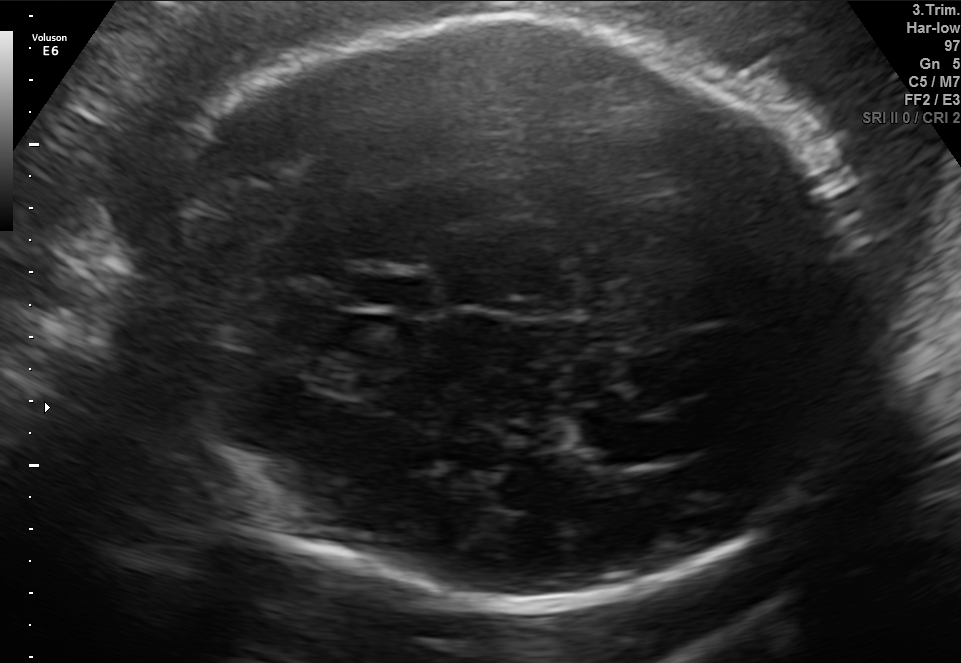
Fetal brain, trans-thalamic plane. Give [x1,y1,x2,y2] bounding boxes for each visible structure among: fetal head, CSP, LV.

Head: [152,19,875,608]
CSP: [356,274,431,312]
Lateral ventricle: [580,414,692,469]